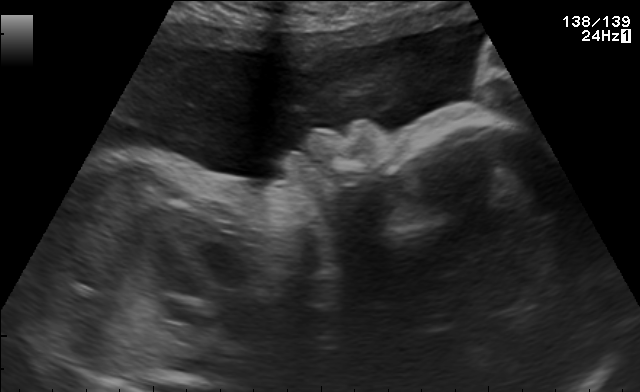
Identify the standard plane in this ultrasound image: fetal abdomen, fetal brain, fetal femur, fetal thorax, maternal cervix, or other. If it's fetal brain and one of the three standard brain planes (trans-thalamic, trans-cerebellum, trans-ventricular), name which.

Other